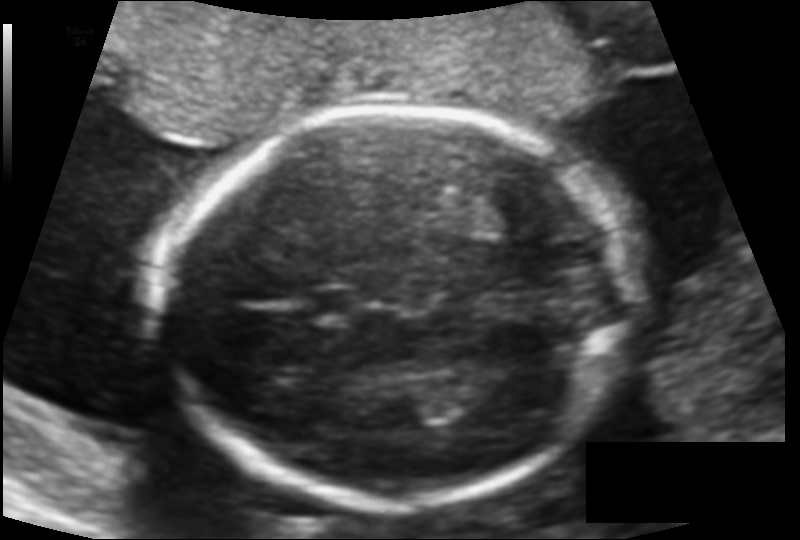
In this fetal head ultrasound, give the bounding box of the fetal head. Image width: 97.0 mm.

[162,106,631,507]